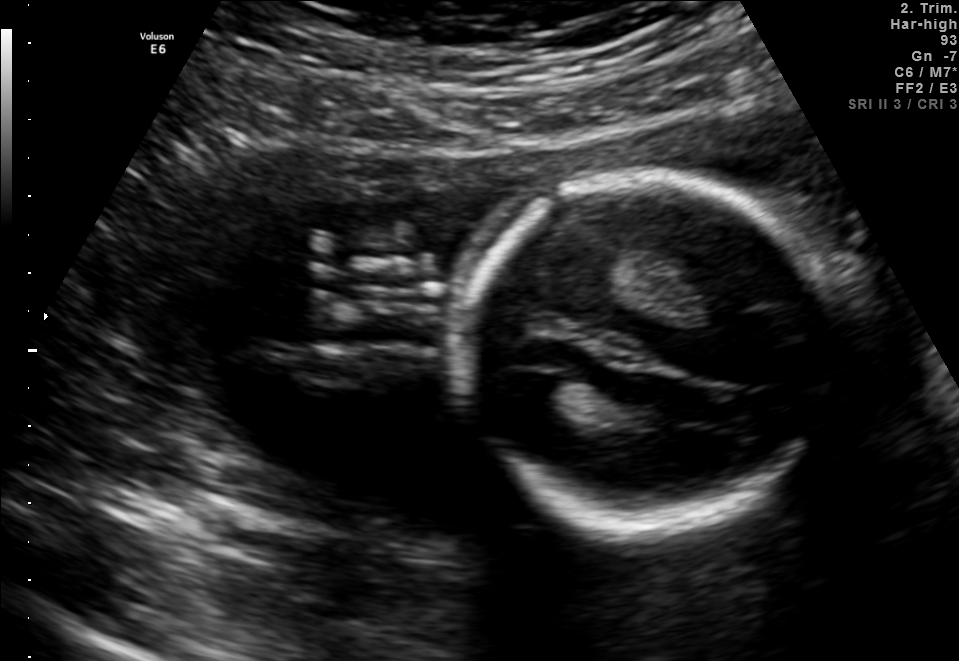
This is a 2D ultrasound frame. Does it show fetal abdomen, fetal brain, fetal femur, fetal thorax, maternal cervix, or other? If it's fetal brain and one of the three standard brain planes (trans-thalamic, trans-cerebellum, trans-ventricular), name which.

Fetal brain